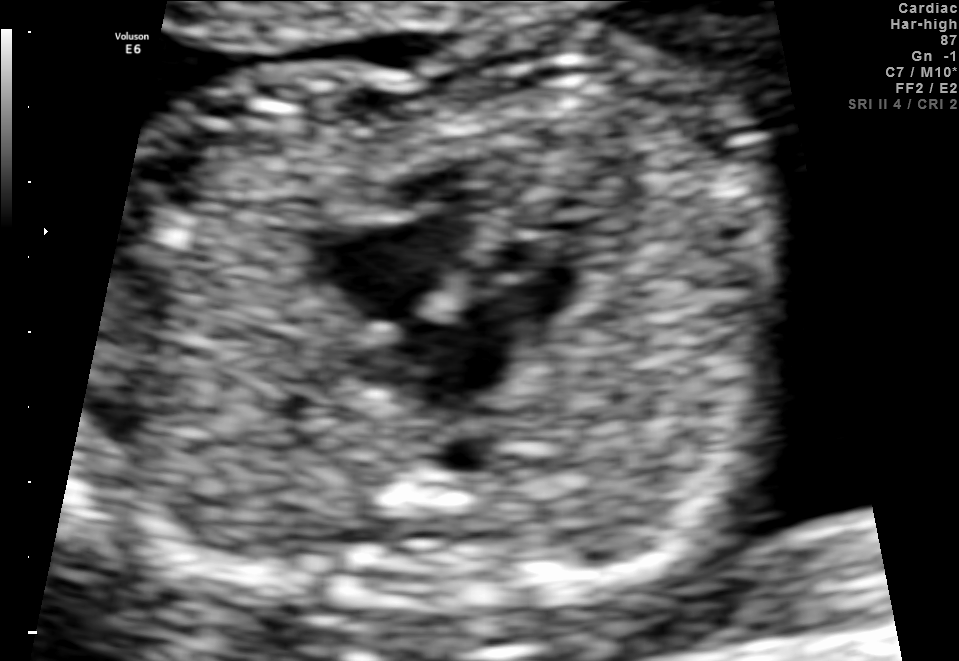
Identify the standard plane in this ultrasound image: fetal abdomen, fetal brain, fetal femur, fetal thorax, maternal cervix, or other. If it's fetal brain and one of the three standard brain planes (trans-thalamic, trans-cerebellum, trans-ventricular), name which.

Fetal thorax